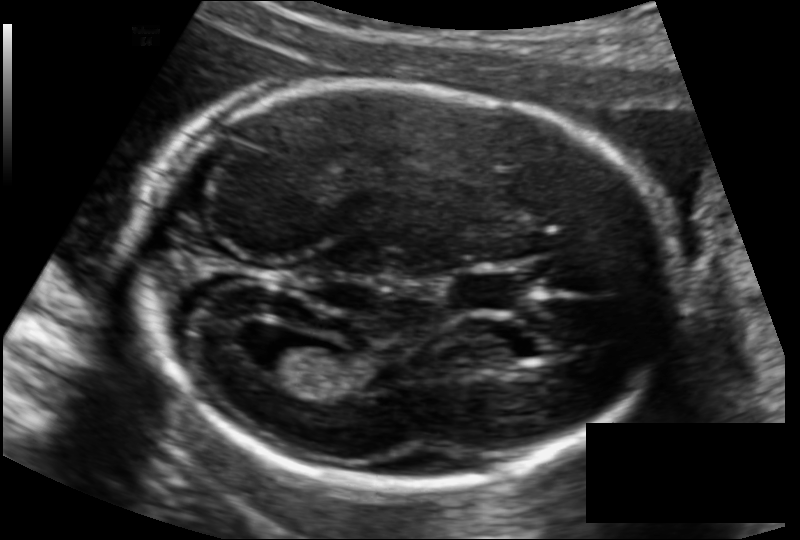
What is the fetal head circumference? Image width is 97.7 mm.

185.4 mm